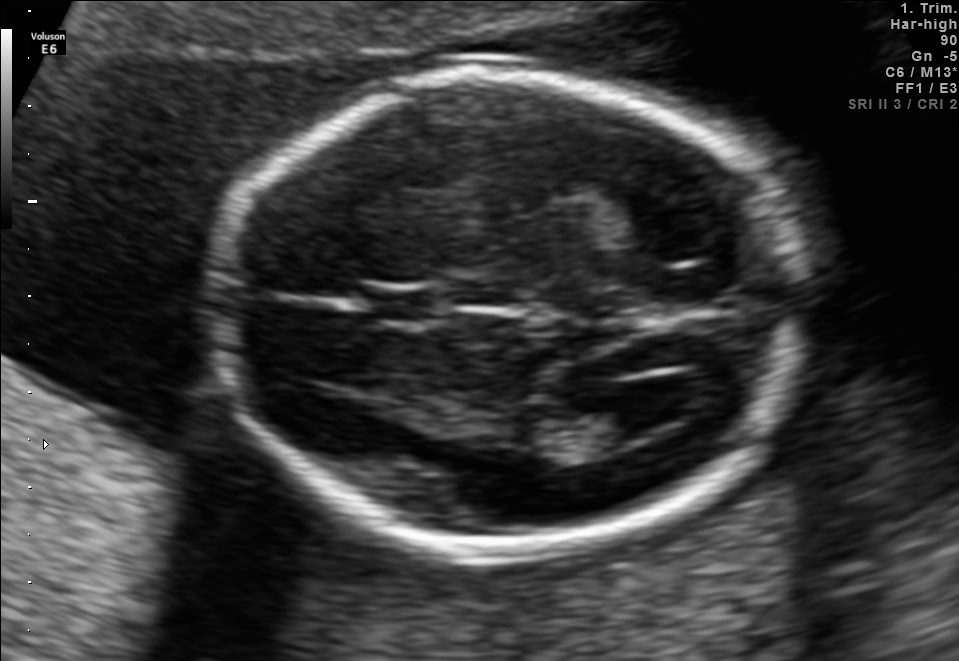
In this fetal brain, trans-ventricular plane, give the bounding box of the lateral ventricle.

[598,371,692,440]